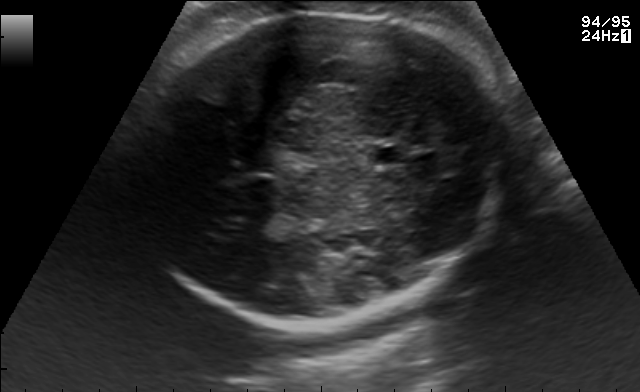
In this fetal brain, trans-thalamic plane, give the bounding box of the cavum septum pellucidum.

[369,145,404,166]